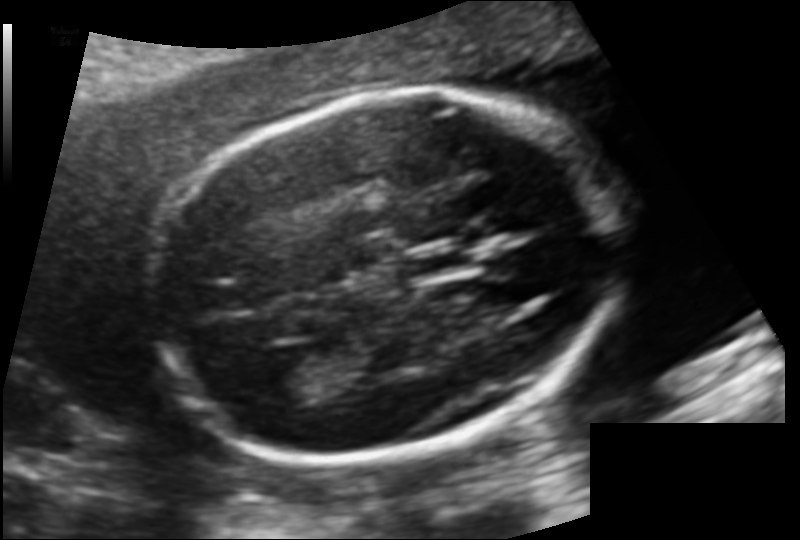
Fetal head ultrasound. Image width: 96.3 mm. Locate the lateral ventricle.

Lateral ventricle: [256,352,337,411]